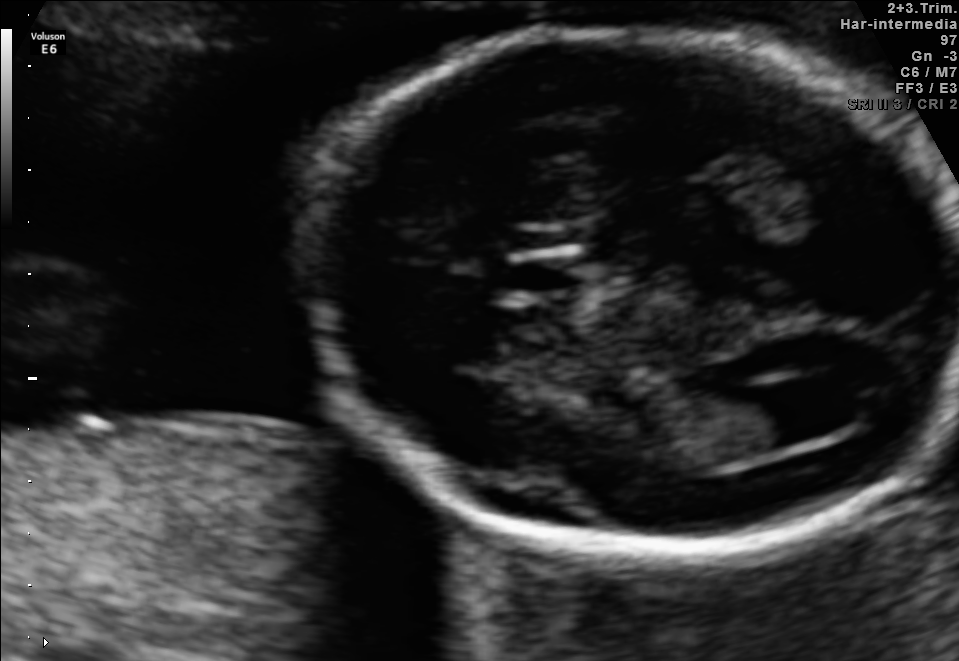
In this fetal brain, trans-ventricular plane, give the bounding box of the lateral ventricle.

[749,367,854,452]